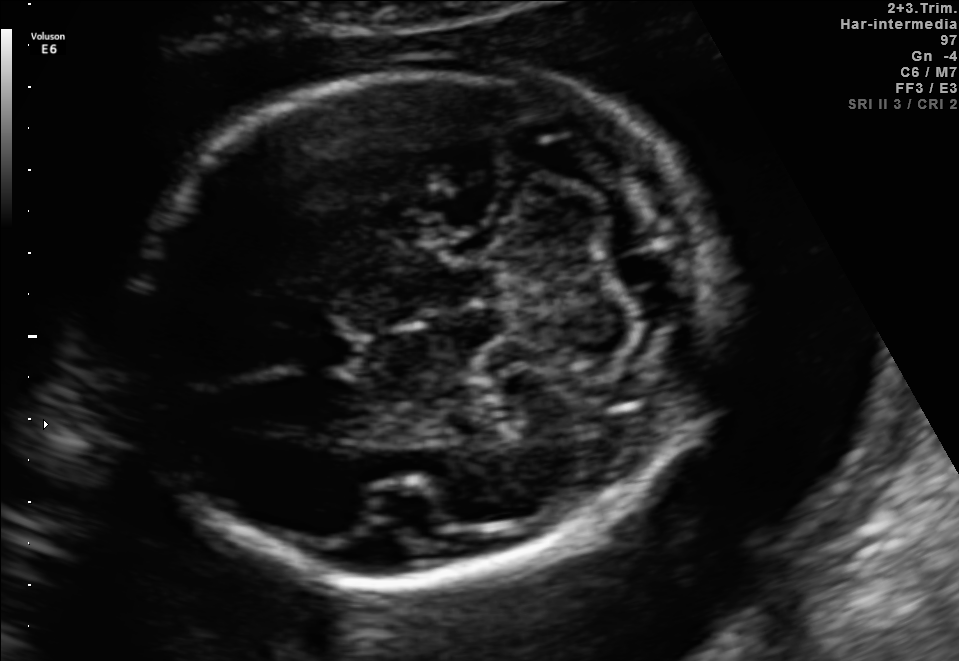
Fetal brain, trans-cerebellum plane. Locate the fetal head and, if visible, the cavum septum pellucidum (CSP) and lateral ventricle (LV). Give bounding boxes as [x1,y1,x2,y2].

Head: [128,66,717,583]
CSP: [288,329,358,374]